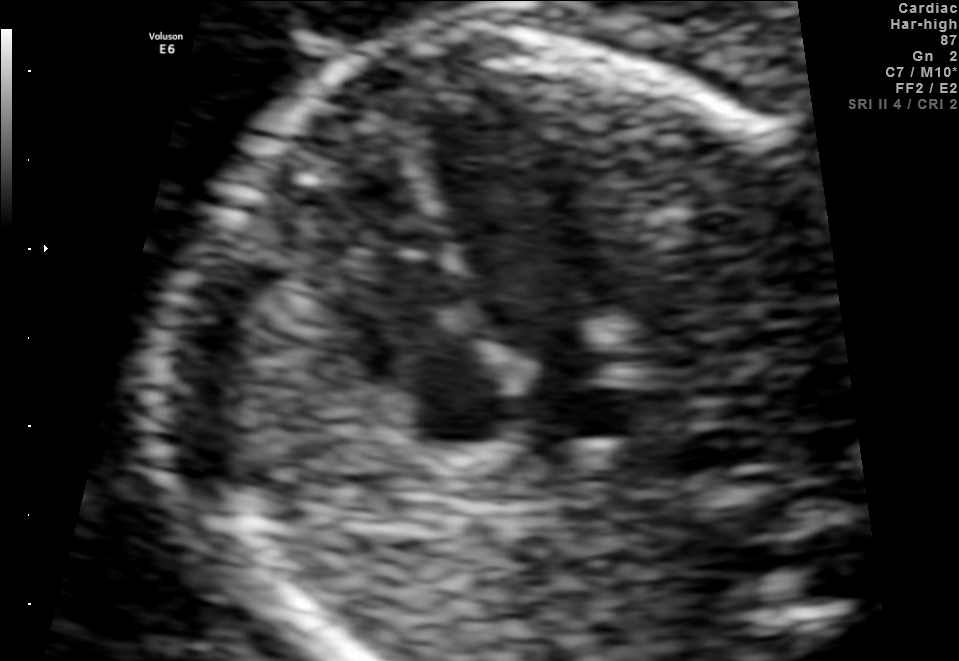
Identify the standard plane in this ultrasound image: fetal abdomen, fetal brain, fetal femur, fetal thorax, maternal cervix, or other. If it's fetal brain and one of the three standard brain planes (trans-thalamic, trans-cerebellum, trans-ventricular), name which.

Fetal thorax